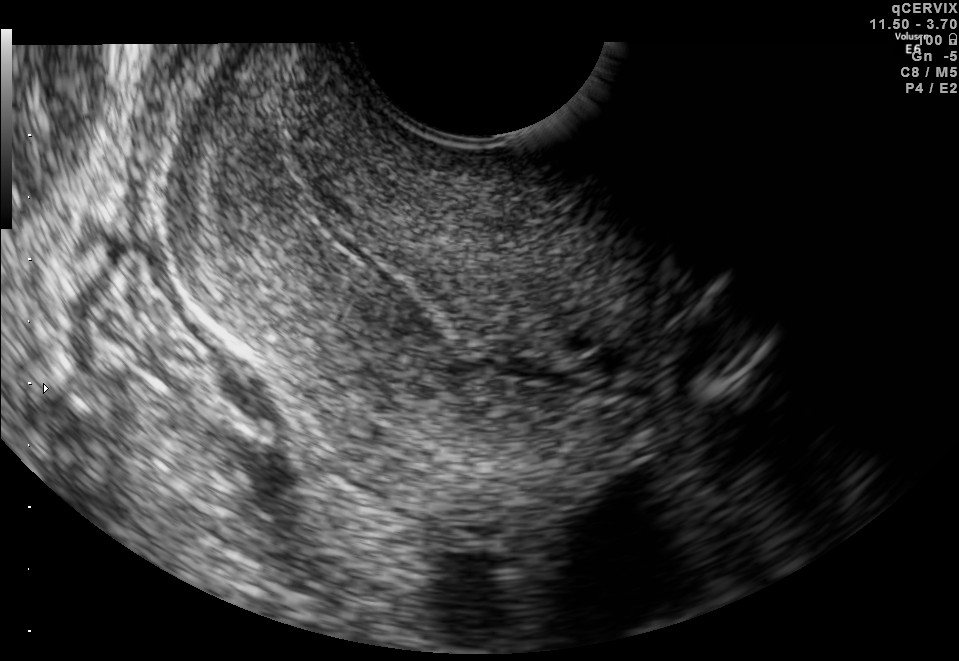
Classify this ultrasound image as one of these — fetal abdomen, fetal brain, fetal femur, fetal thorax, maternal cervix, or other. If it's fetal brain and one of the three standard brain planes (trans-thalamic, trans-cerebellum, trans-ventricular), name which.

Maternal cervix